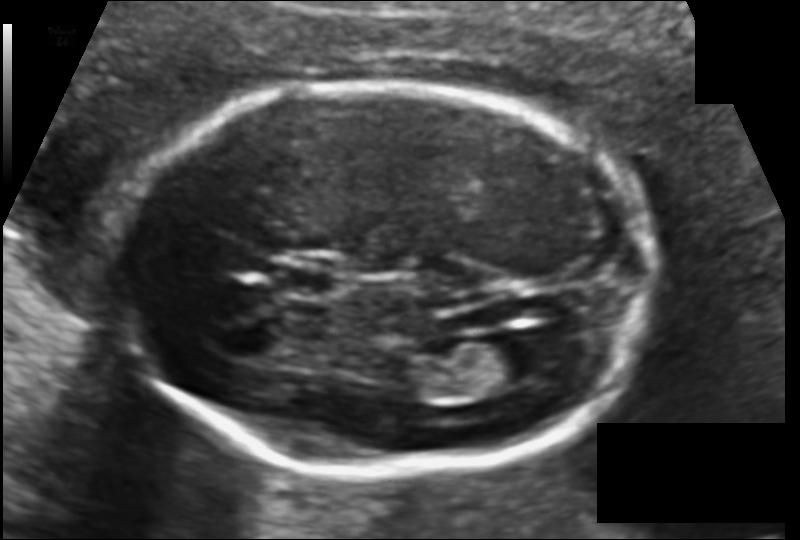
Fetal head ultrasound. Image width: 90.6 mm. Locate the cavum septum pellucidum.

CSP: [281,265,337,300]